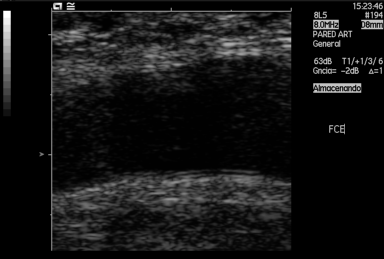
This is a 2D ultrasound frame. Does it show fetal abdomen, fetal brain, fetal femur, fetal thorax, maternal cervix, or other? If it's fetal brain and one of the three standard brain planes (trans-thalamic, trans-cerebellum, trans-ventricular), name which.

Other